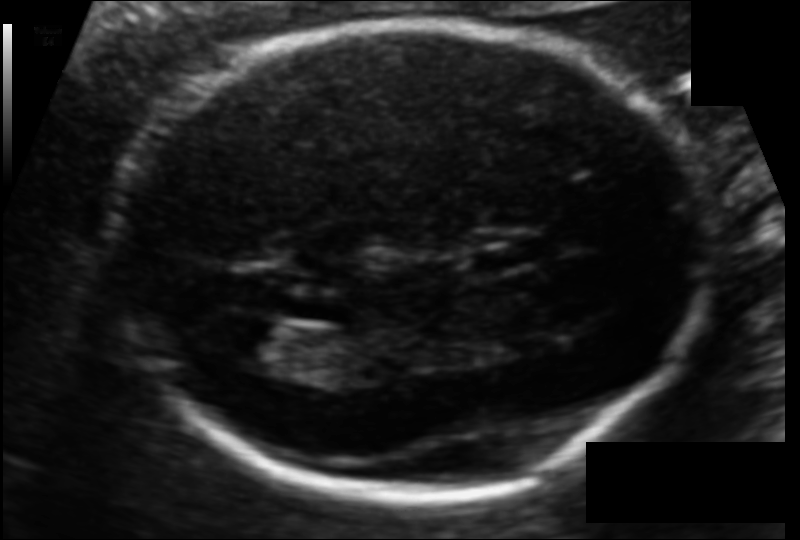
Fetal head ultrasound. Image width: 85.1 mm. Locate the lateral ventricle.

Lateral ventricle: [210,312,305,379]